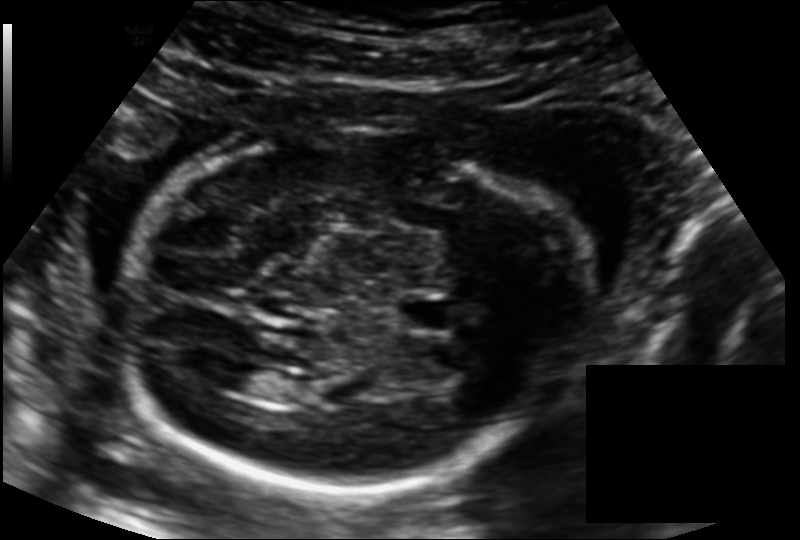
In this fetal head ultrasound, give the bounding box of the lateral ventricle. Image width: 111.3 mm.

[215,360,271,398]